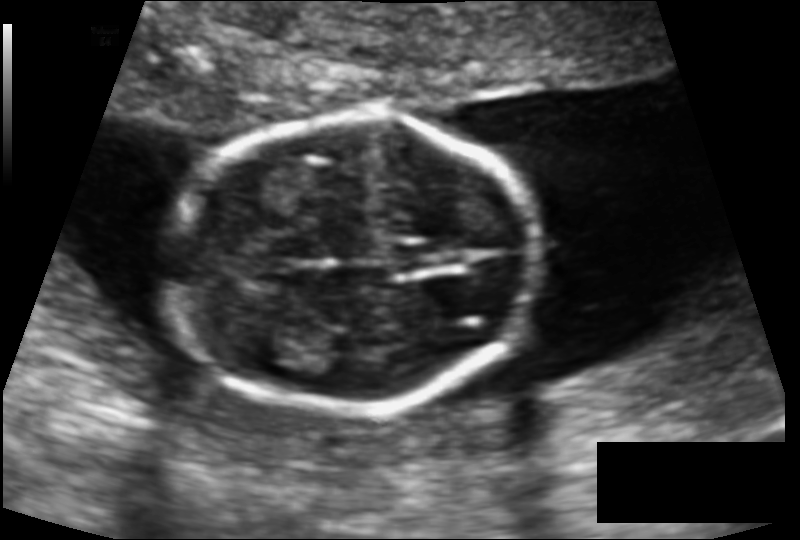
Fetal head ultrasound. Image width: 89.5 mm. Where is the fetal head?

Head bounding box: [166,118,537,410]